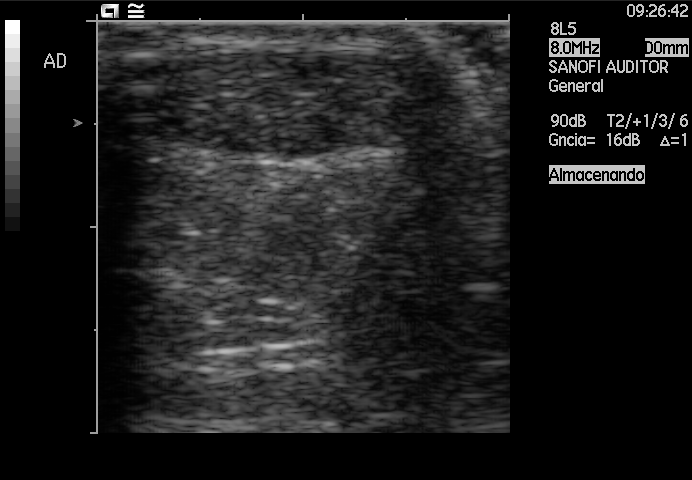
Which standard ultrasound plane is shown: fetal abdomen, fetal brain, fetal femur, fetal thorax, maternal cervix, or other? If it's fetal brain and one of the three standard brain planes (trans-thalamic, trans-cerebellum, trans-ventricular), name which.

Other